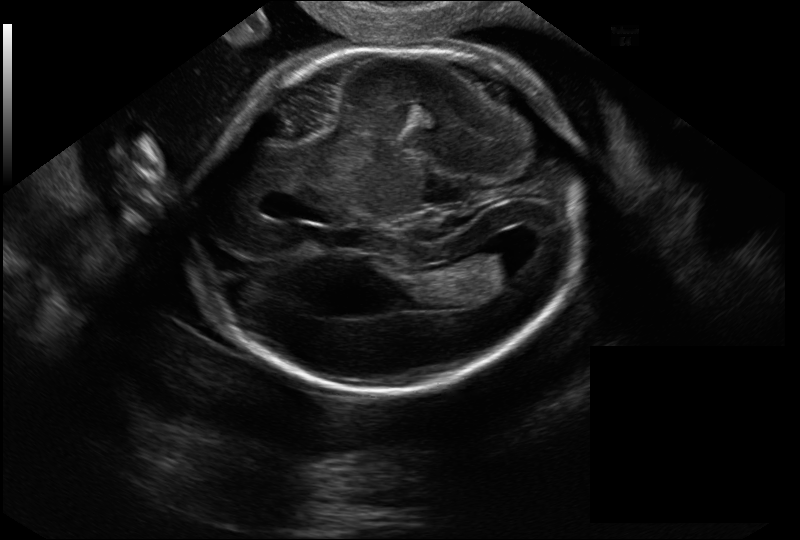
Fetal head ultrasound. Image width: 115.6 mm. Locate the fetal head and, if visible, the cavum septum pellucidum (CSP) and lateral ventricle (LV). Give bounding boxes as [x1,y1,x2,y2].

Head: [194,48,587,392]
Lateral ventricle: [472,228,539,290]